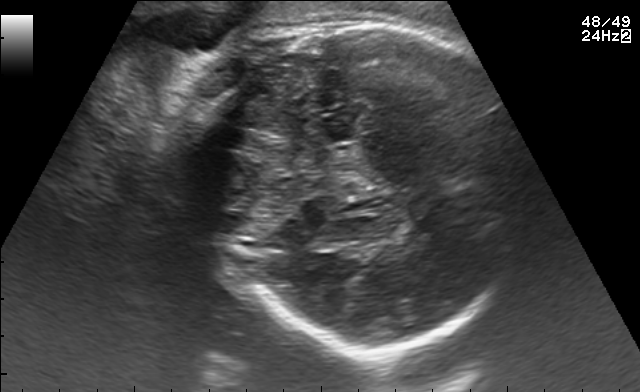
Fetal brain, trans-thalamic plane. Give [x1,y1,x2,y2] bounding boxes for each visible structure among: fetal head, CSP, LV.

Head: [187,15,531,344]